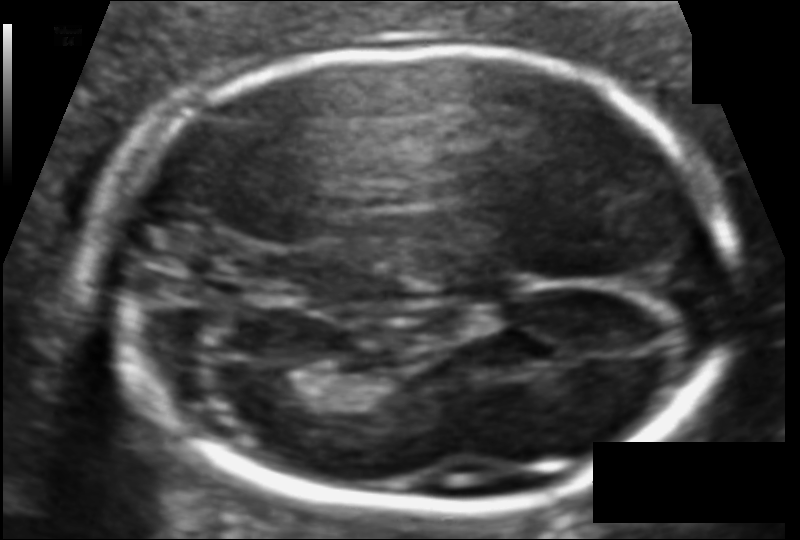
Estimate the fetal head circumference from this 2D ultrasound. Image width: 76.5 mm.

Head circumference: 170.9 mm.